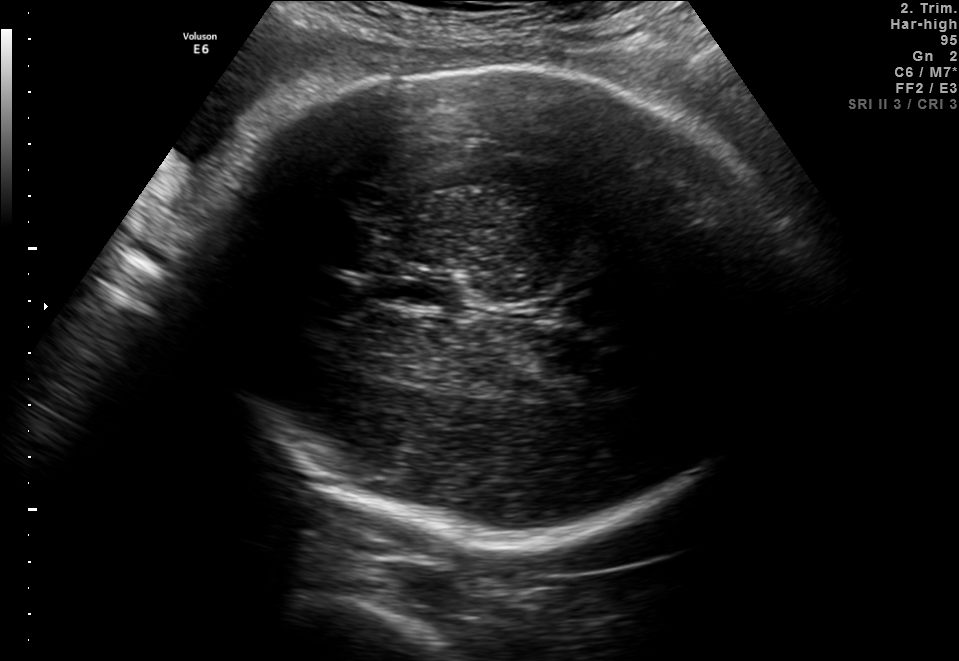
In this fetal brain, trans-thalamic plane, give the bounding box of the fetal head.

[198,67,781,542]